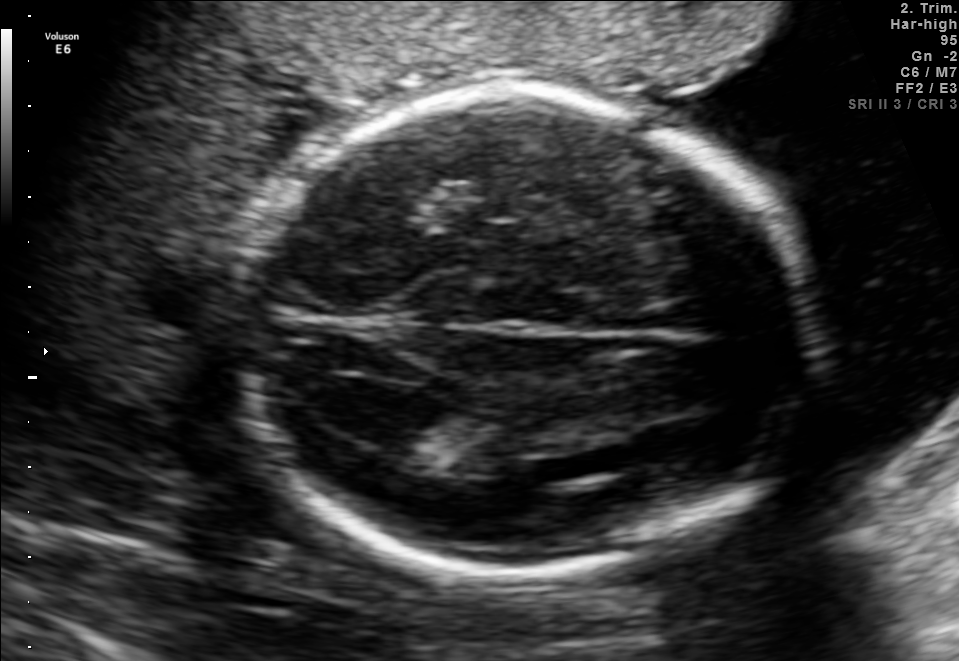
In this fetal brain, trans-ventricular plane, give the bounding box of the fetal head.

[223,77,836,590]